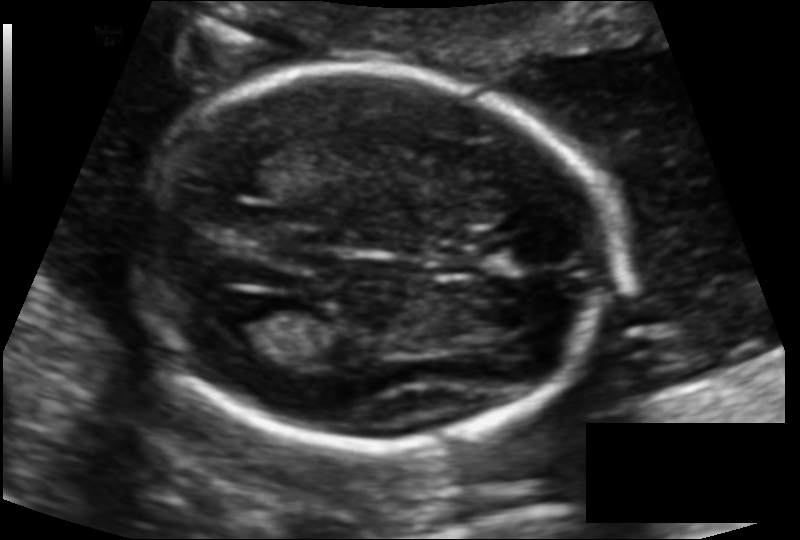
Fetal head ultrasound. Image width: 93.4 mm. Where is the fetal head?

Head bounding box: [131,65,612,446]